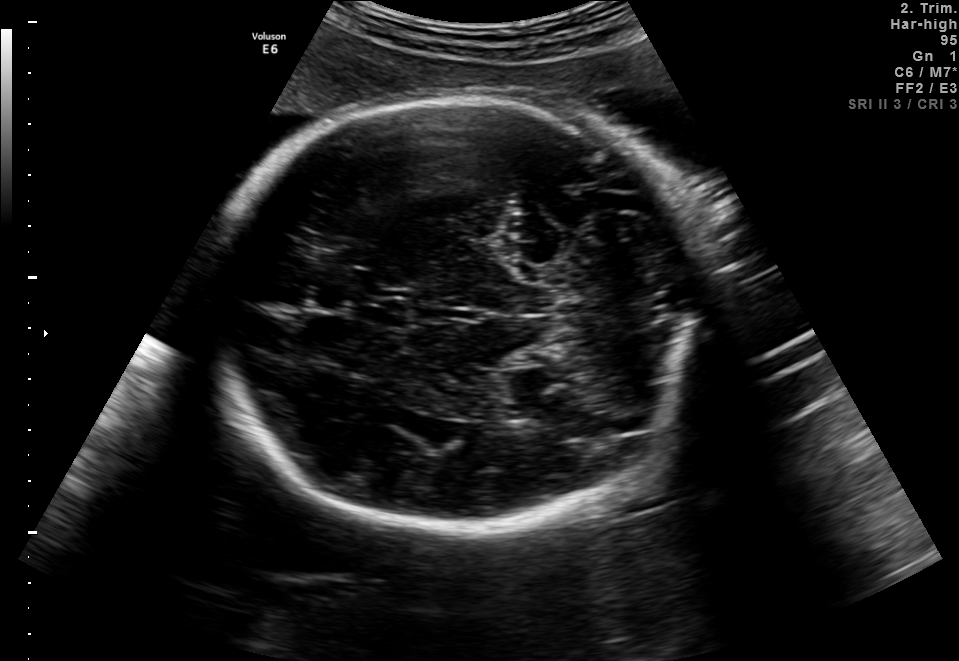
Fetal brain, trans-thalamic plane. Where is the fetal head?

Head bounding box: [204,97,693,536]